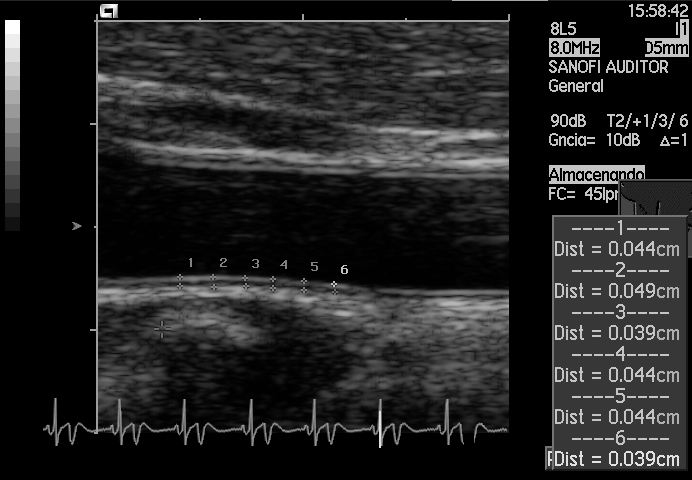
Which standard ultrasound plane is shown: fetal abdomen, fetal brain, fetal femur, fetal thorax, maternal cervix, or other? If it's fetal brain and one of the three standard brain planes (trans-thalamic, trans-cerebellum, trans-ventricular), name which.

Other